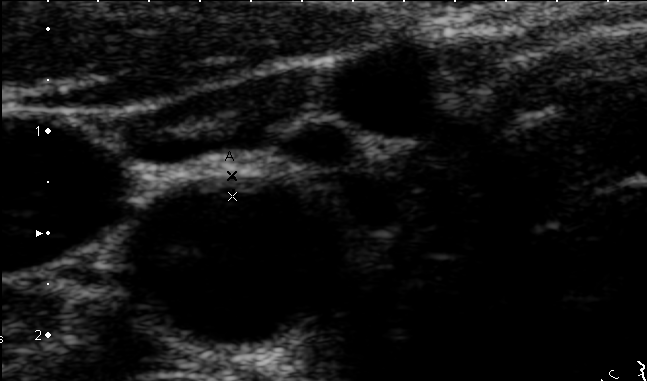
This is a 2D ultrasound frame. Does it show fetal abdomen, fetal brain, fetal femur, fetal thorax, maternal cervix, or other? If it's fetal brain and one of the three standard brain planes (trans-thalamic, trans-cerebellum, trans-ventricular), name which.

Other